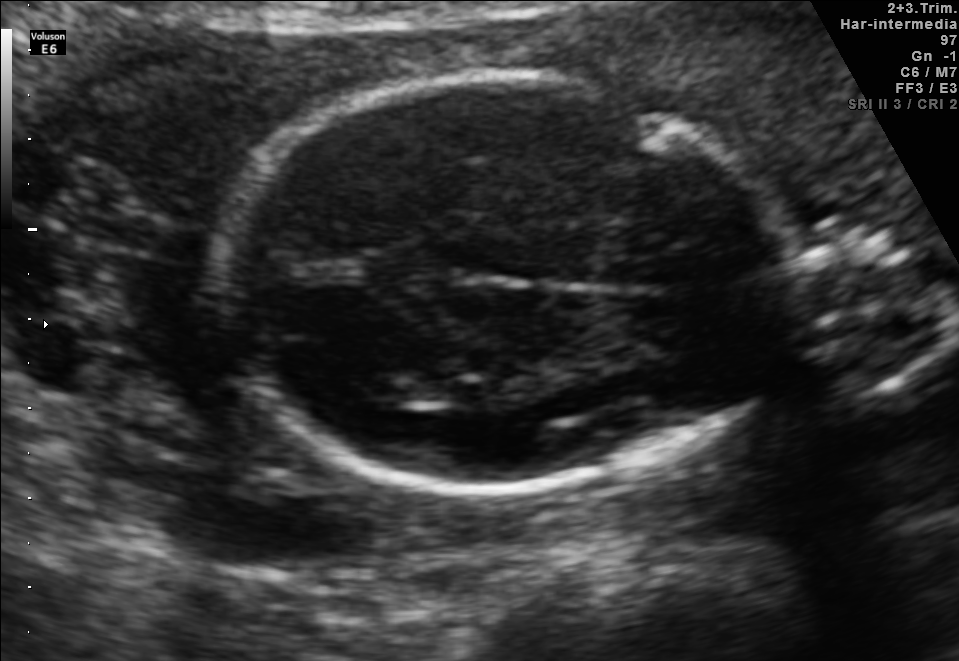
Fetal brain, trans-thalamic plane. Where is the lateral ventricle?

Lateral ventricle bounding box: [348,373,430,407]